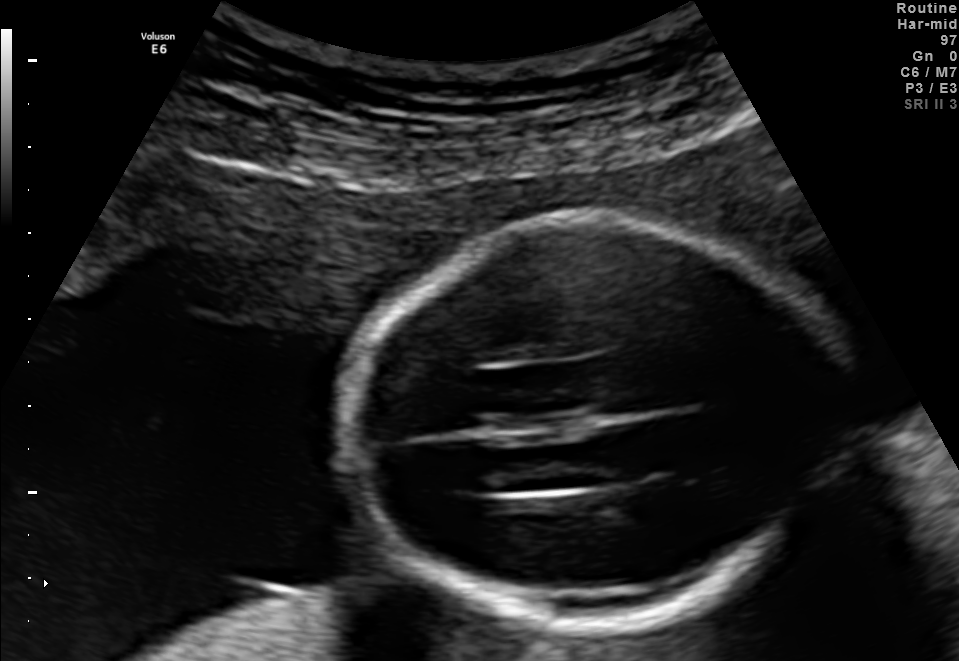
Fetal brain, trans-thalamic plane. Where is the fetal head?

Head bounding box: [340,215,845,624]